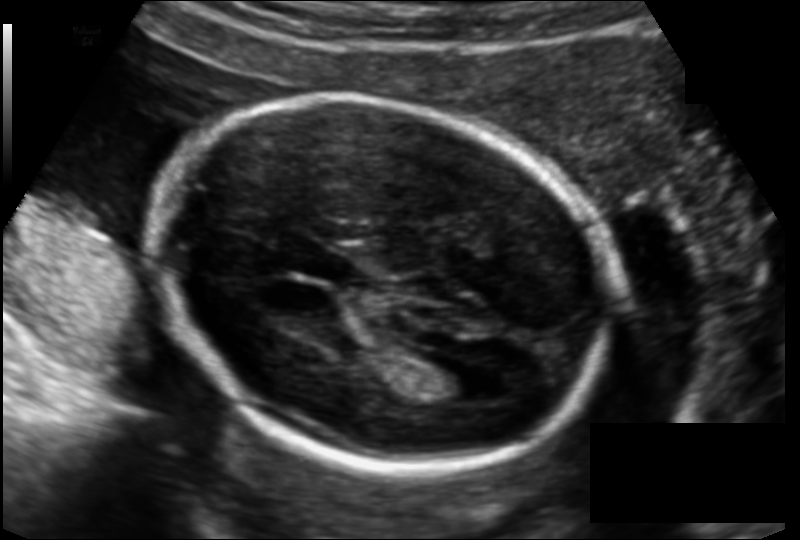
In this fetal head ultrasound, give bounding boxes for the head outline, cavum septum pellucidum (CSP), and lateral ventricle (LV), where visible. Image width: 107.7 mm.

Head: [153,100,611,468]
Lateral ventricle: [418,359,487,406]